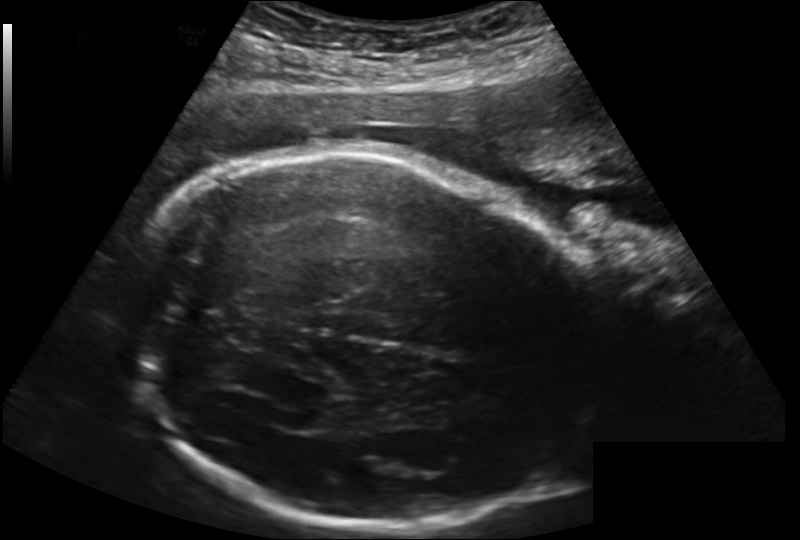
Measure the fetal head circumference shown in this ultrasound image. Image width: 161.7 mm.

Head circumference: 278.4 mm.